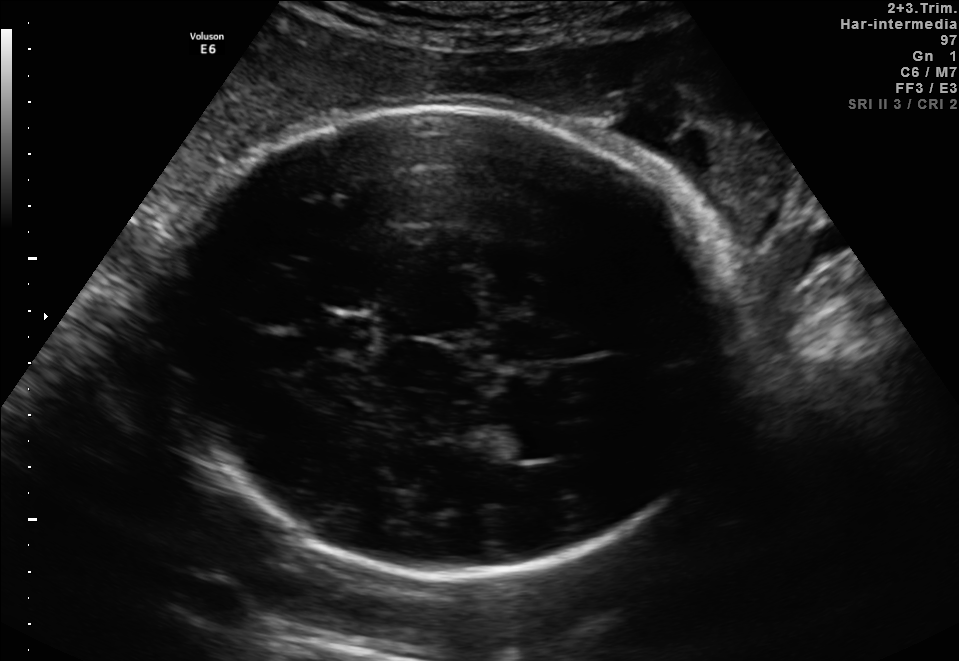
In this fetal brain, trans-thalamic plane, give the bounding box of the fetal head.

[159,101,738,576]